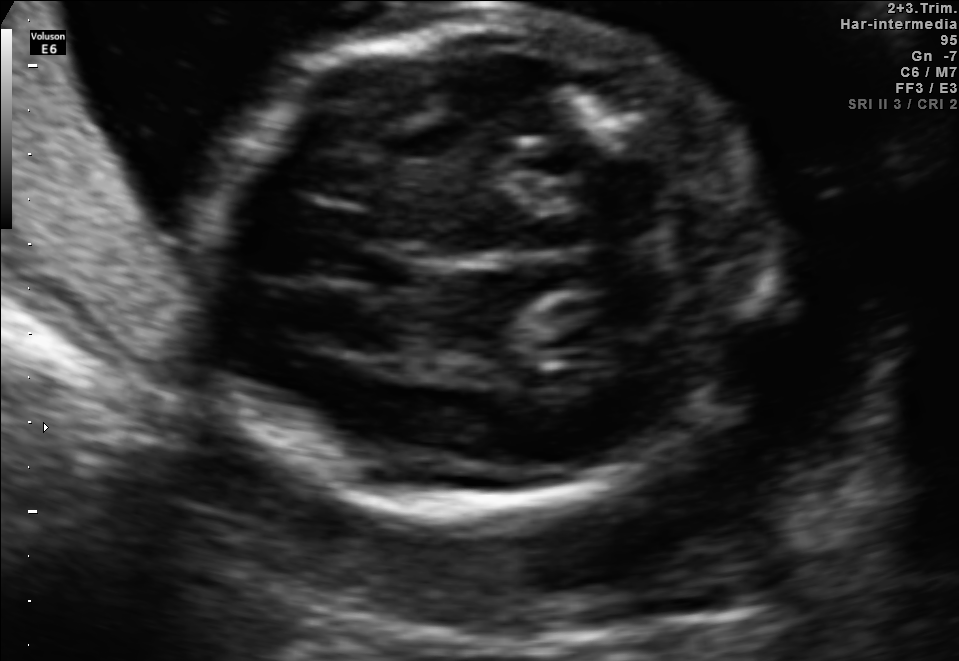
Fetal brain, trans-cerebellum plane. Where is the fetal head?

Head bounding box: [198,5,763,508]